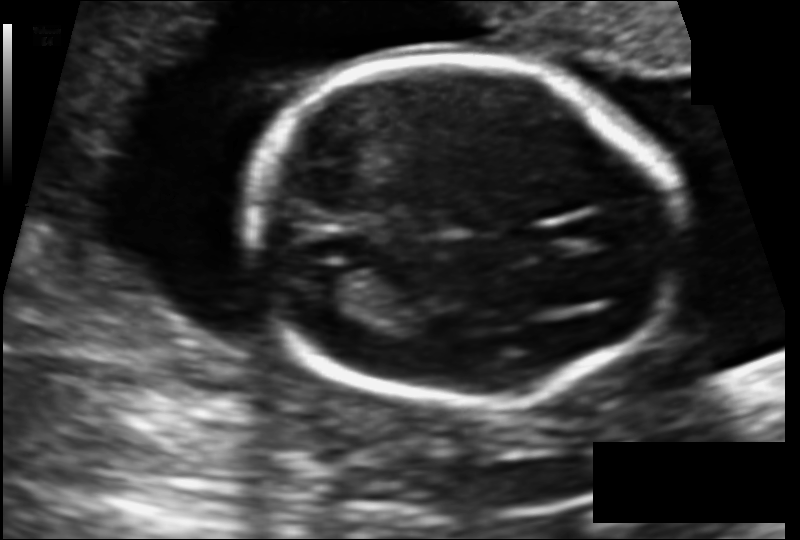
Fetal head ultrasound. Image width: 96.7 mm. Where is the fetal head?

Head bounding box: [244,59,674,403]